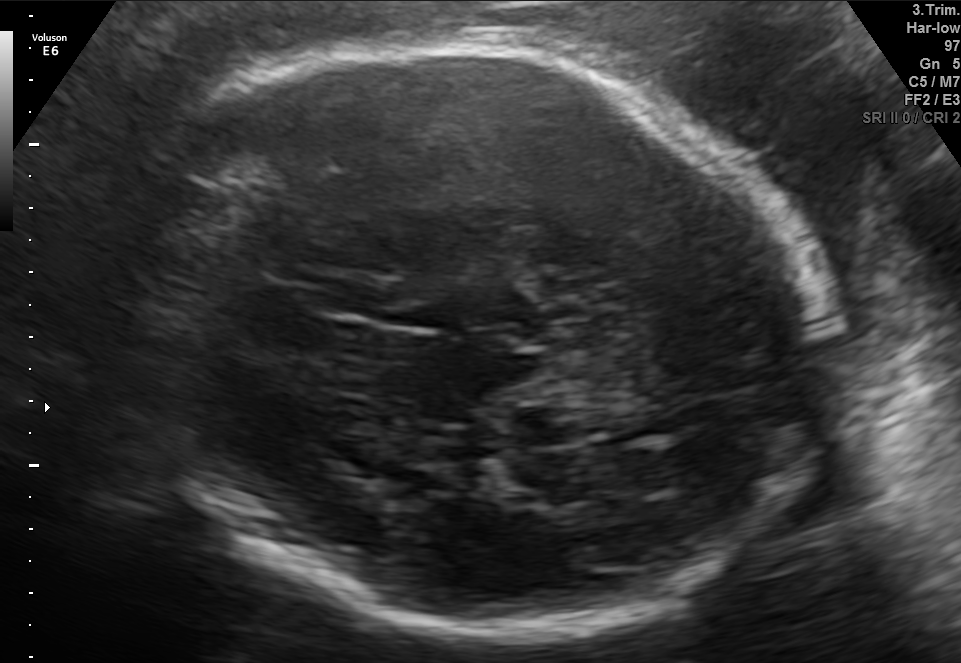
In this fetal brain, trans-thalamic plane, give the bounding box of the fetal head.

[121,40,832,635]